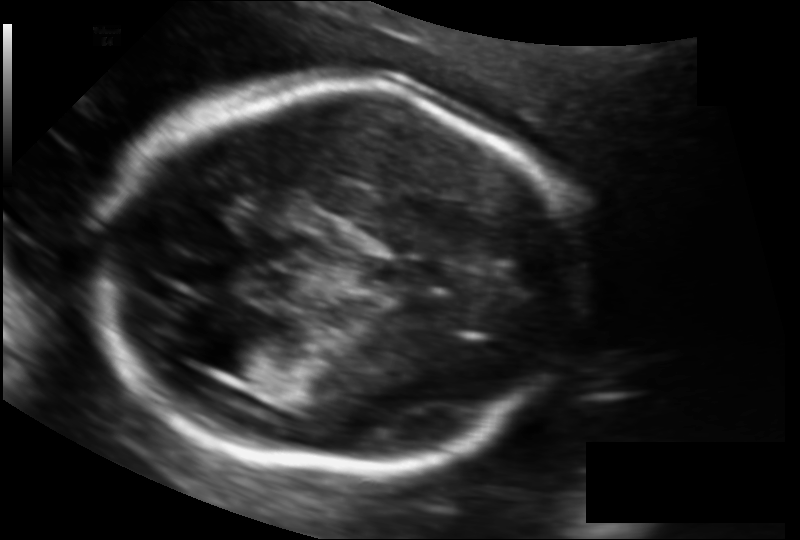
Fetal head ultrasound. Image width: 96.6 mm. Where is the fetal head?

Head bounding box: [92,80,581,468]